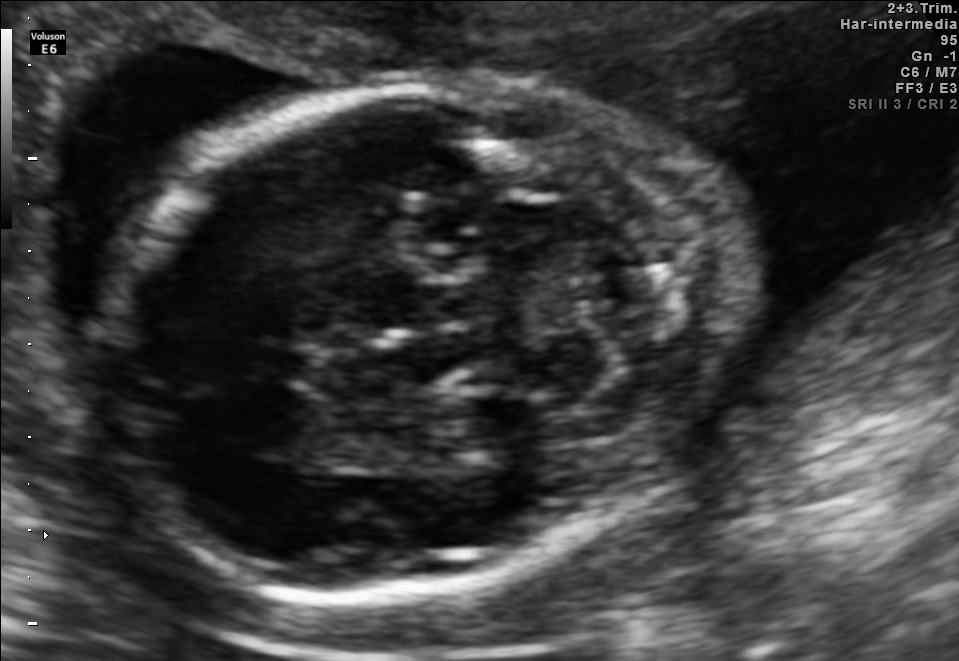
Fetal brain, trans-cerebellum plane. Locate the fetal head and, if visible, the cavum septum pellucidum (CSP) and lateral ventricle (LV). Give bounding boxes as [x1,y1,x2,y2].

Head: [102,78,745,591]